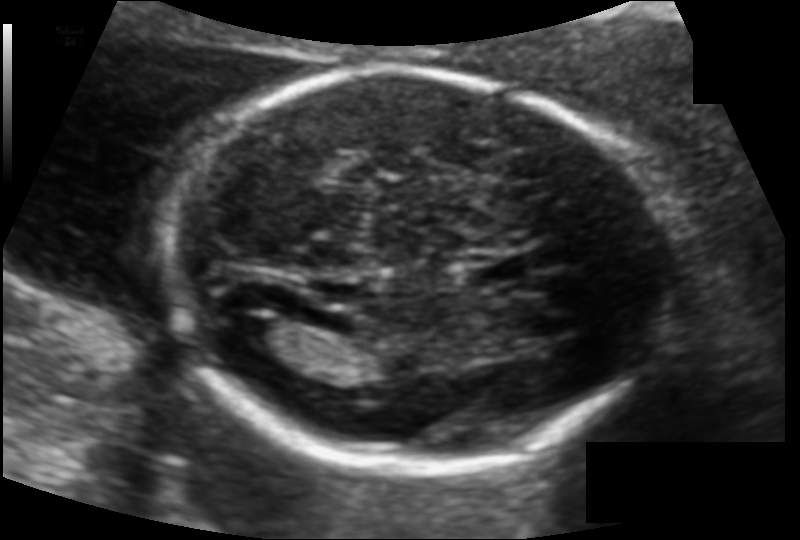
Fetal head ultrasound. Image width: 91.9 mm. Give [x1,y1,x2,y2] bounding boxes for each visible structure among: fetal head, CSP, LV.

Head: [164,70,666,465]
CSP: [465,249,534,295]
Lateral ventricle: [227,314,285,350]